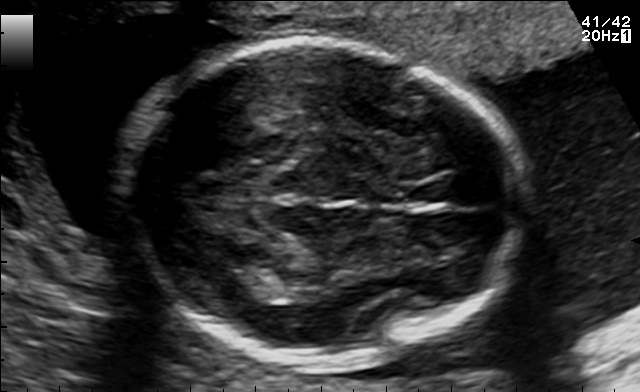
Fetal brain, trans-thalamic plane. Locate the fetal head.

Head: [119,44,524,362]